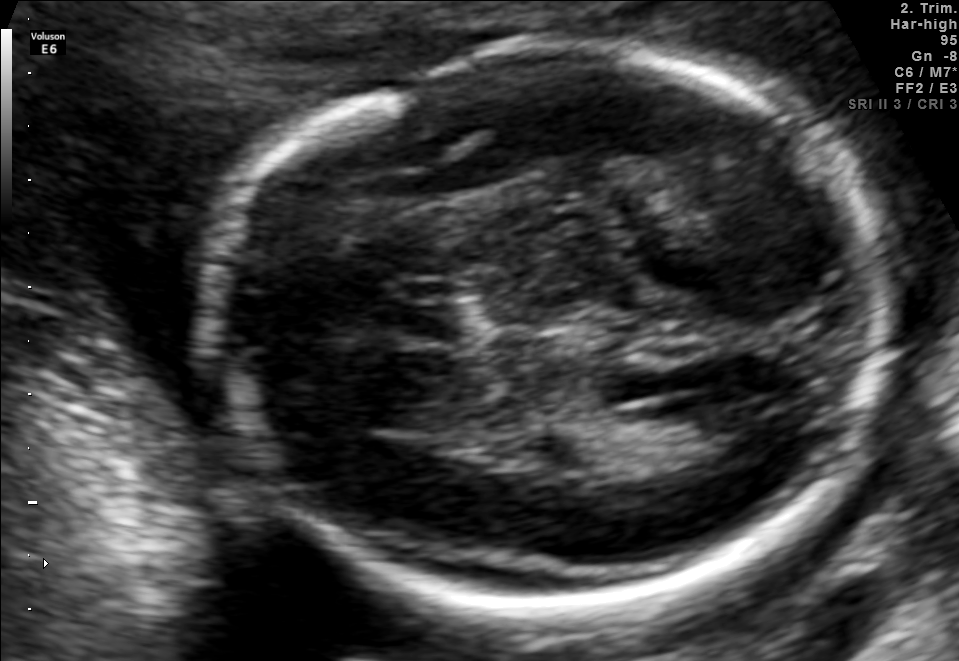
Fetal brain, trans-ventricular plane. Where is the cavum septum pellucidum?

CSP bounding box: [376,289,486,346]